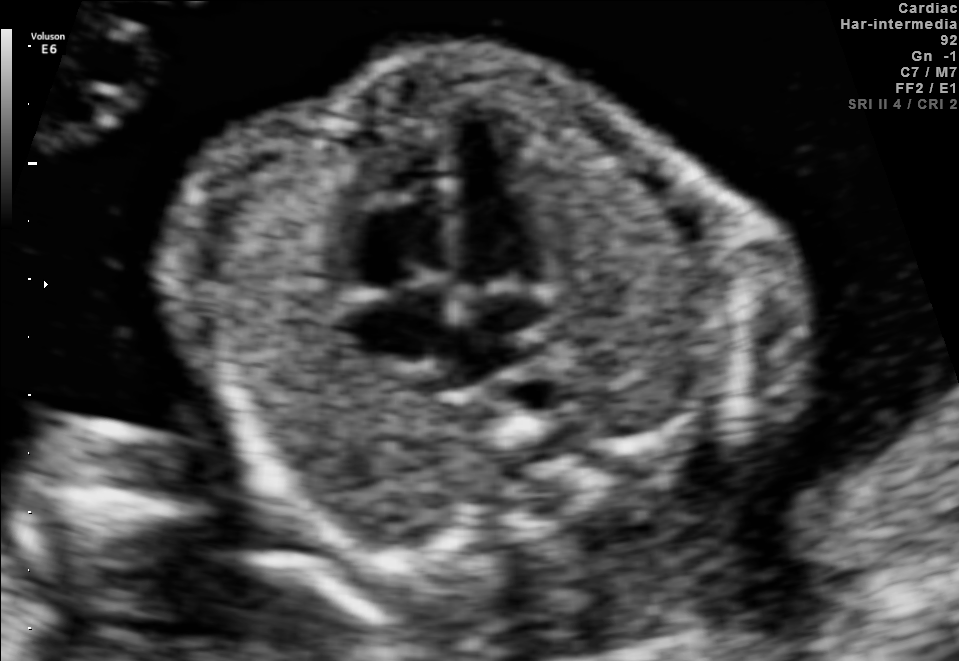
This is a 2D ultrasound frame. Does it show fetal abdomen, fetal brain, fetal femur, fetal thorax, maternal cervix, or other? If it's fetal brain and one of the three standard brain planes (trans-thalamic, trans-cerebellum, trans-ventricular), name which.

Fetal thorax